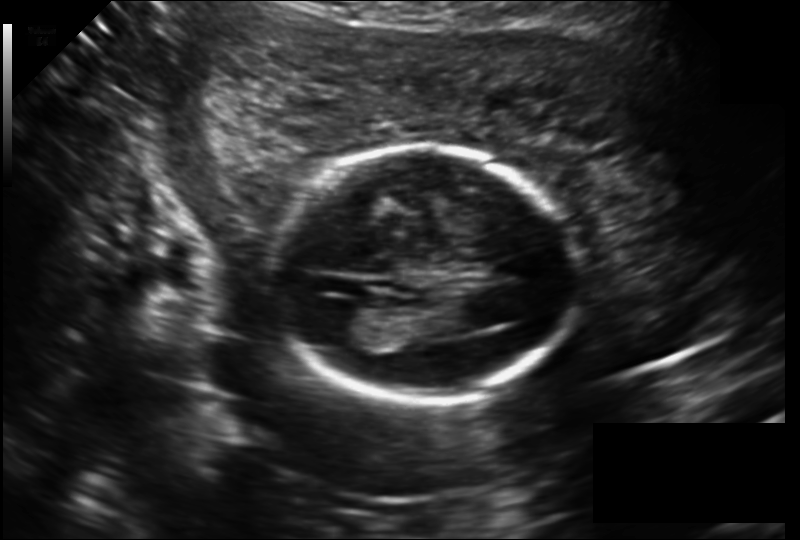
Fetal head ultrasound. Image width: 142.0 mm. Give [x1,y1,x2,y2] bounding boxes for each visible structure among: fetal head, CSP, LV.

Head: [269,146,574,404]
Lateral ventricle: [302,295,363,335]